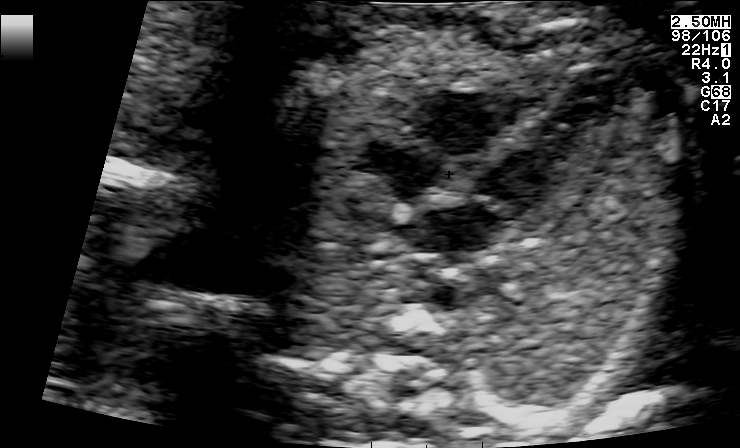
This is a 2D ultrasound frame. Does it show fetal abdomen, fetal brain, fetal femur, fetal thorax, maternal cervix, or other? If it's fetal brain and one of the three standard brain planes (trans-thalamic, trans-cerebellum, trans-ventricular), name which.

Fetal thorax